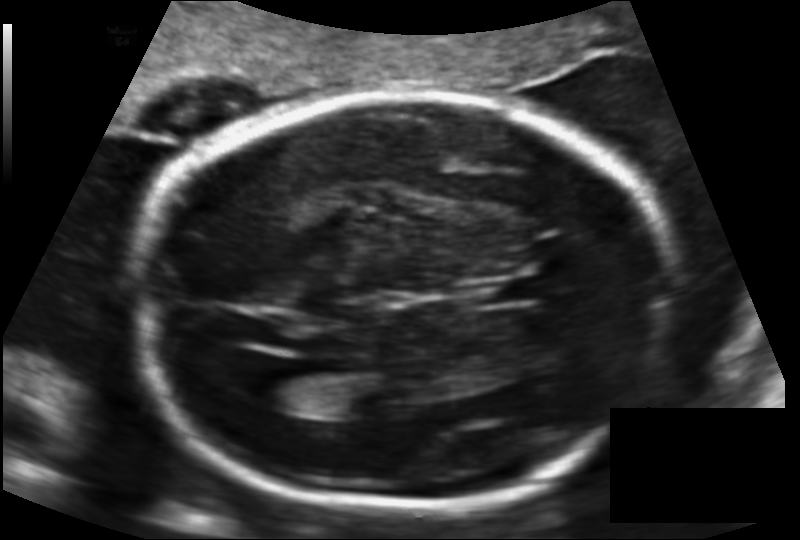
In this fetal head ultrasound, give the bounding box of the cavum septum pellucidum. Image width: 113.0 mm.

[468,275,538,308]